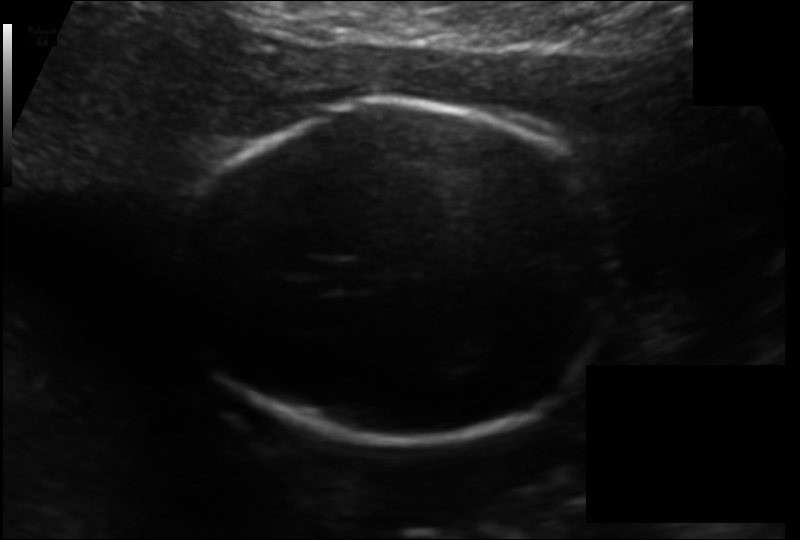
From this fetal ultrasound, estimate the head circumference (image width 106.3 mm).

Head circumference: 168.1 mm.